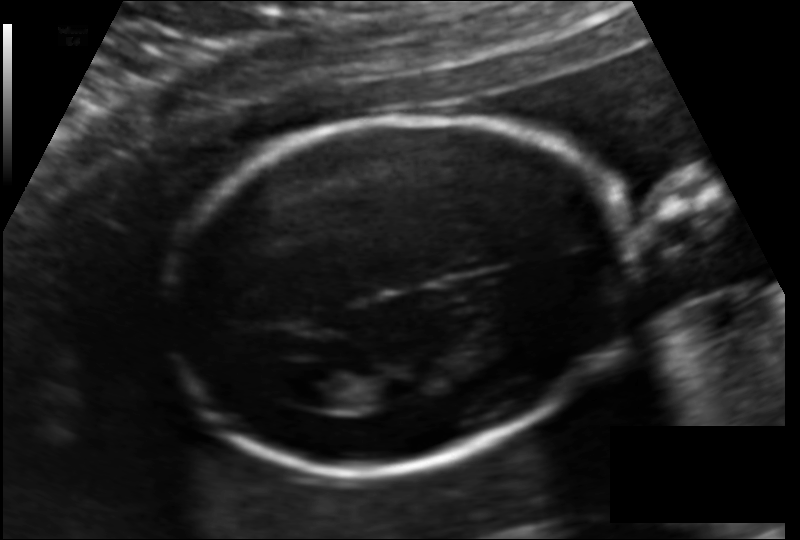
Fetal head ultrasound. Image width: 101.5 mm. Locate the lateral ventricle.

Lateral ventricle: [287,367,352,410]